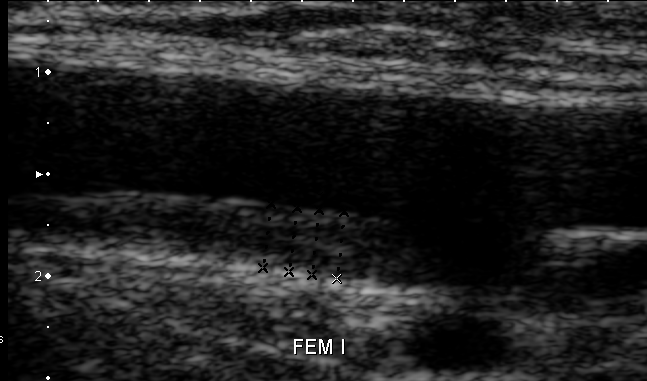
Classify this ultrasound image as one of these — fetal abdomen, fetal brain, fetal femur, fetal thorax, maternal cervix, or other. If it's fetal brain and one of the three standard brain planes (trans-thalamic, trans-cerebellum, trans-ventricular), name which.

Other